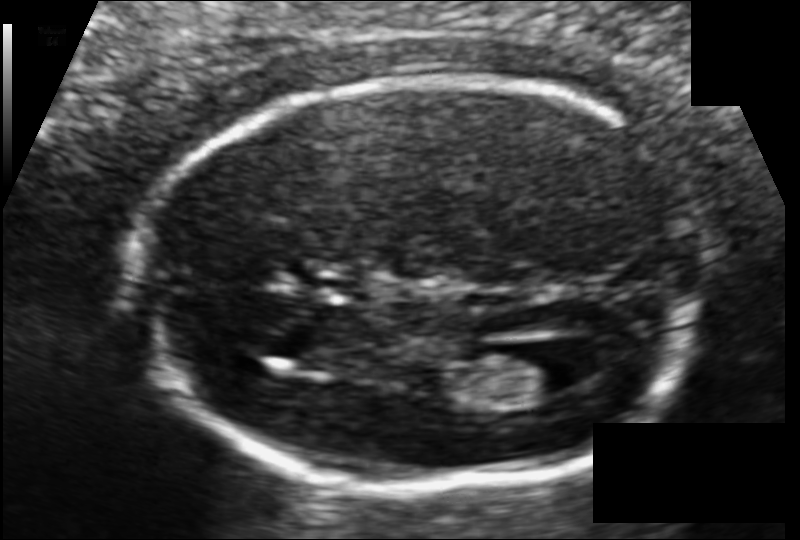
Fetal head ultrasound. Image width: 83.6 mm. Locate the fetal head.

Head: [136,79,702,492]